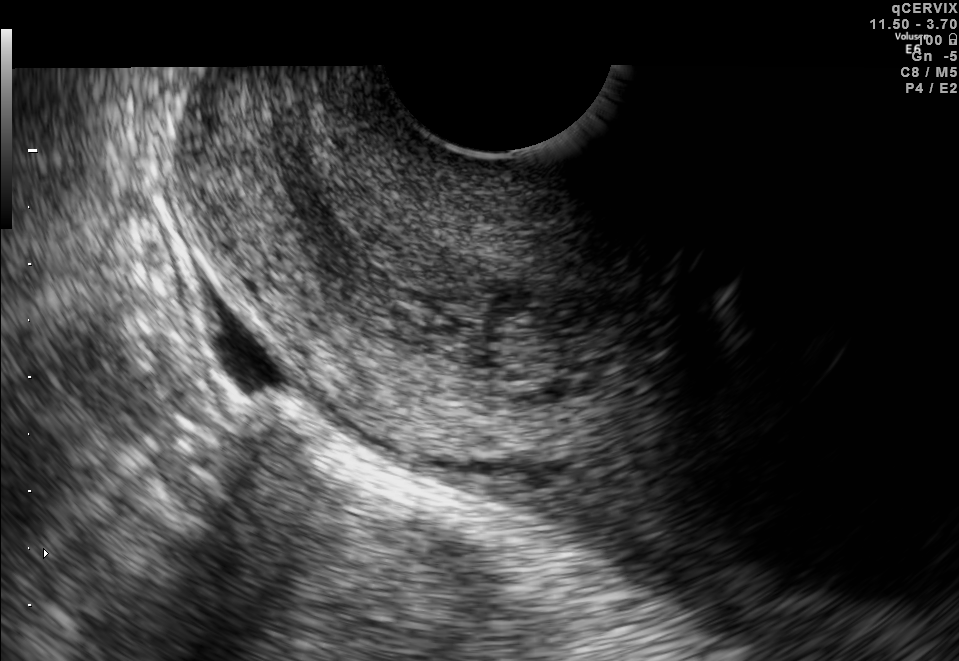
This is a 2D ultrasound frame. Does it show fetal abdomen, fetal brain, fetal femur, fetal thorax, maternal cervix, or other? If it's fetal brain and one of the three standard brain planes (trans-thalamic, trans-cerebellum, trans-ventricular), name which.

Maternal cervix